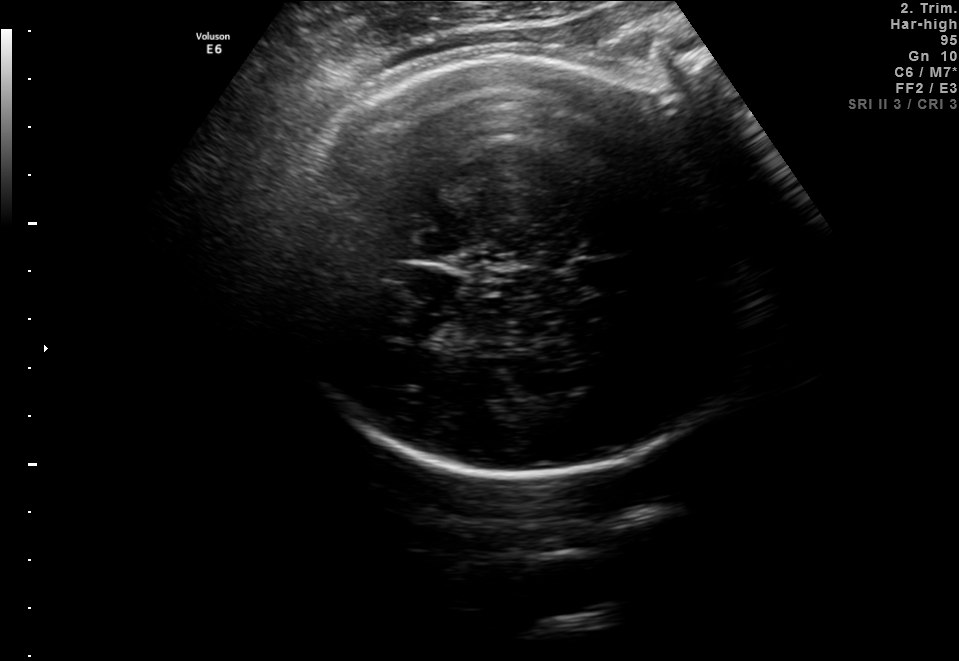
Fetal brain, trans-thalamic plane. Where is the fetal head?

Head bounding box: [277,56,758,473]